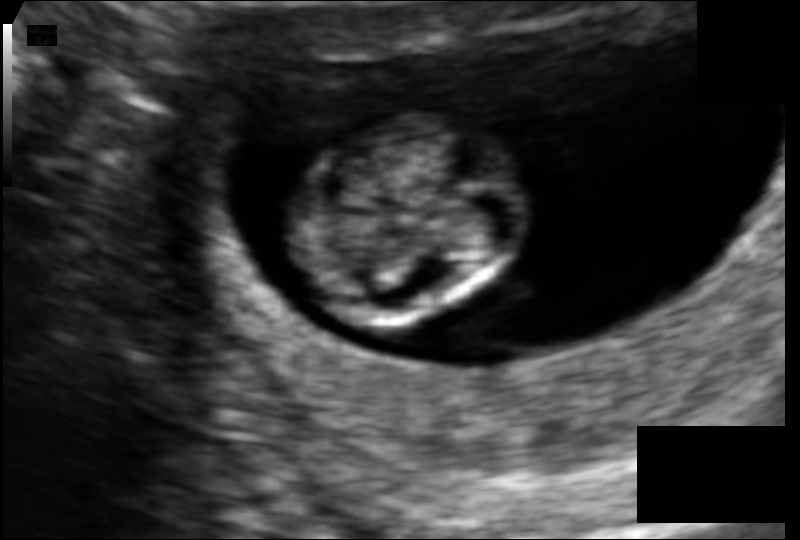
Fetal head ultrasound. Image width: 66.8 mm. Locate the fetal head.

Head: [293,114,521,322]